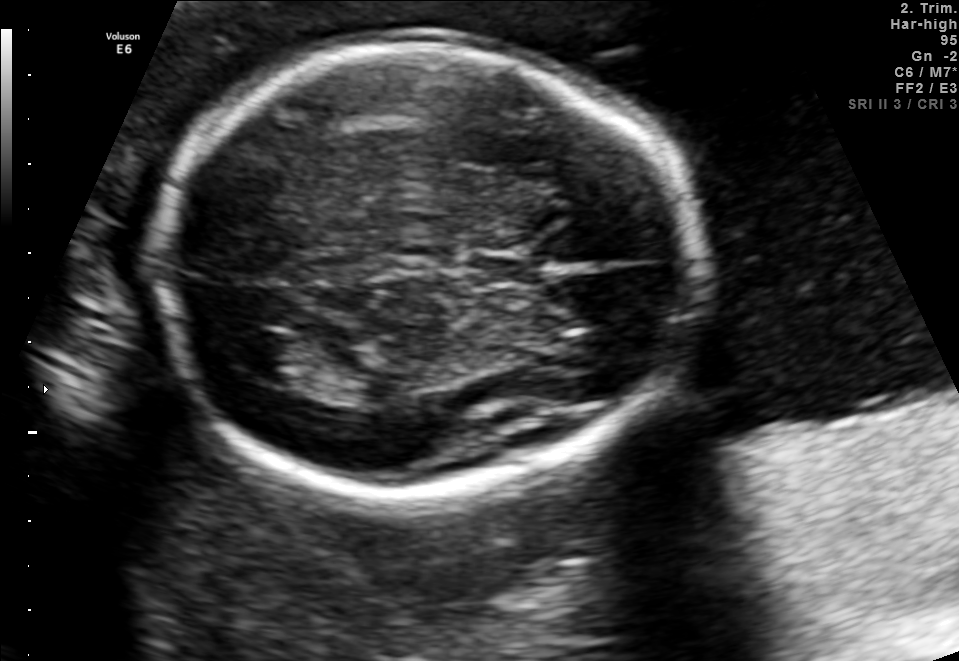
In this fetal brain, trans-thalamic plane, give bounding boxes for the head outline, cavum septum pellucidum (CSP), and lateral ventricle (LV), where visible.

Head: [151,49,700,490]
CSP: [463,250,551,286]
Lateral ventricle: [232,324,316,390]